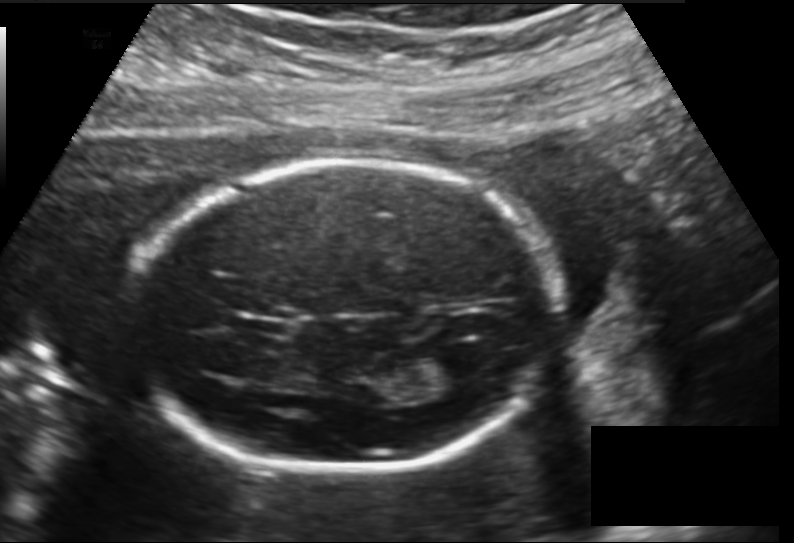
Fetal head ultrasound. Image width: 124.7 mm. Where is the lateral ventricle?

Lateral ventricle bounding box: [417,344,476,390]